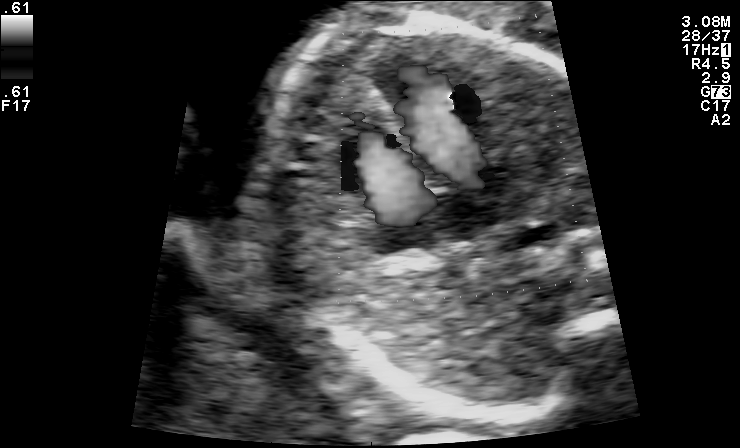
This is a 2D ultrasound frame. Does it show fetal abdomen, fetal brain, fetal femur, fetal thorax, maternal cervix, or other? If it's fetal brain and one of the three standard brain planes (trans-thalamic, trans-cerebellum, trans-ventricular), name which.

Other